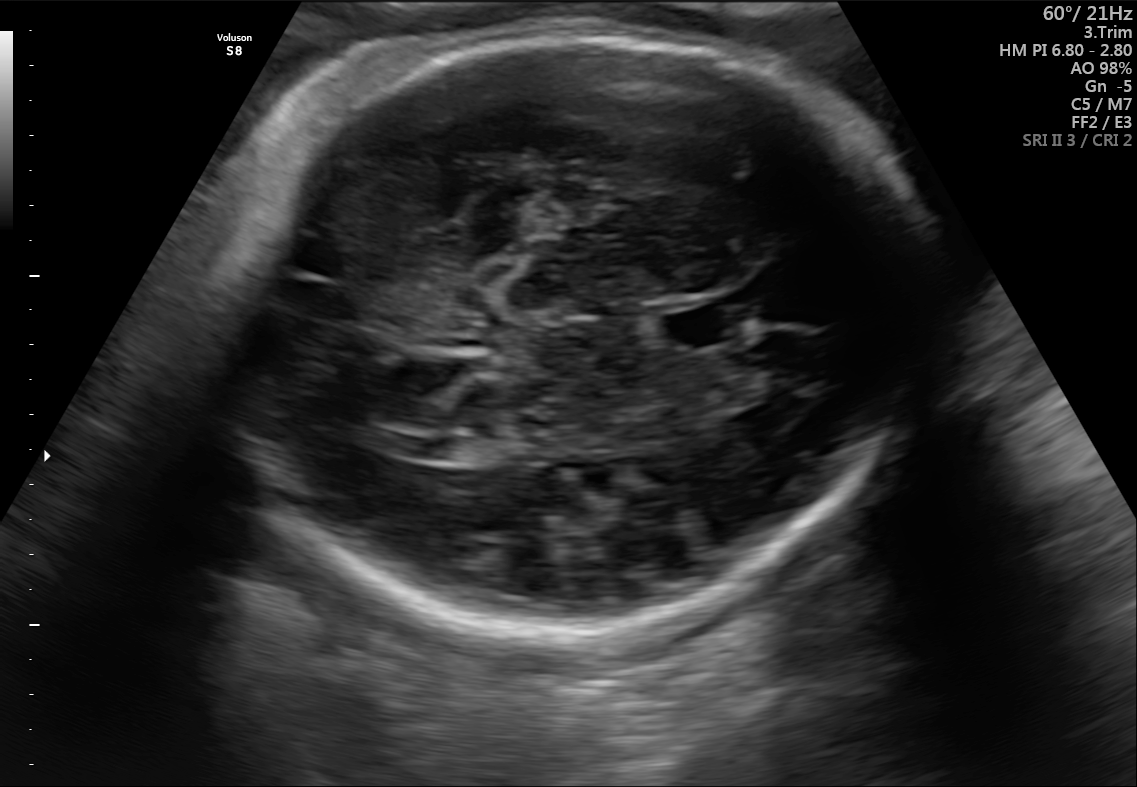
In this fetal brain, trans-thalamic plane, give bounding boxes for the head outline, cavum septum pellucidum (CSP), and lateral ventricle (LV), where visible.

Head: [206,29,931,623]
CSP: [654,294,751,359]
Lateral ventricle: [417,437,489,461]